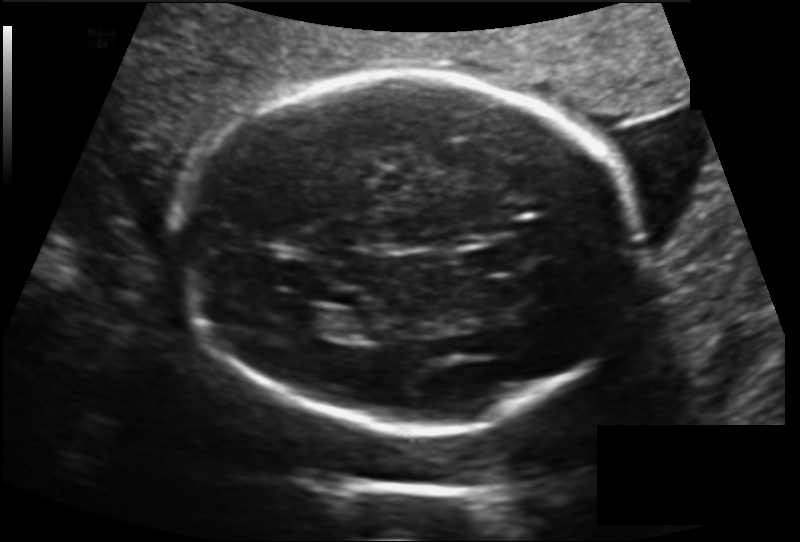
Fetal head ultrasound. Image width: 127.7 mm. Where is the fetal head?

Head bounding box: [175,71,645,421]